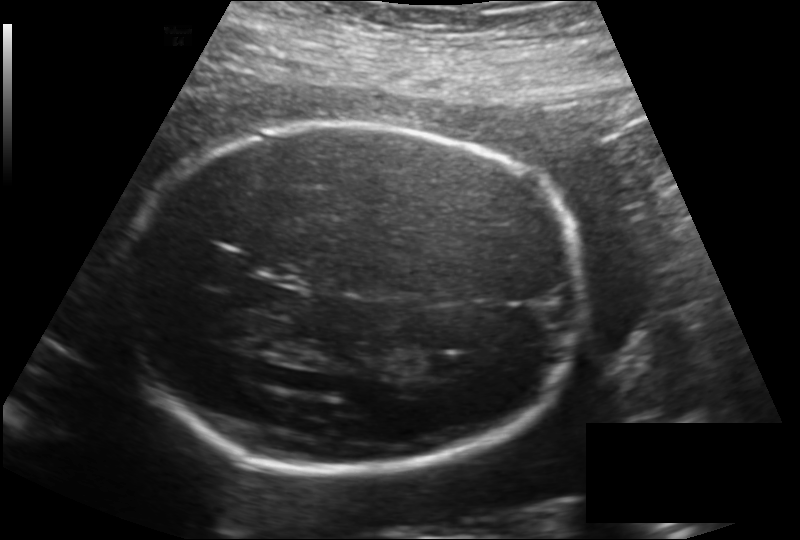
Fetal head ultrasound. Image width: 149.9 mm. Where is the lateral ventricle?

Lateral ventricle bounding box: [426,353,472,379]